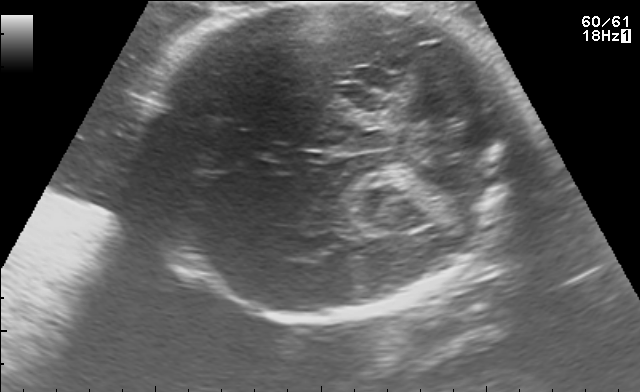
Fetal brain, trans-thalamic plane. Where is the fetal head?

Head bounding box: [115,3,527,321]